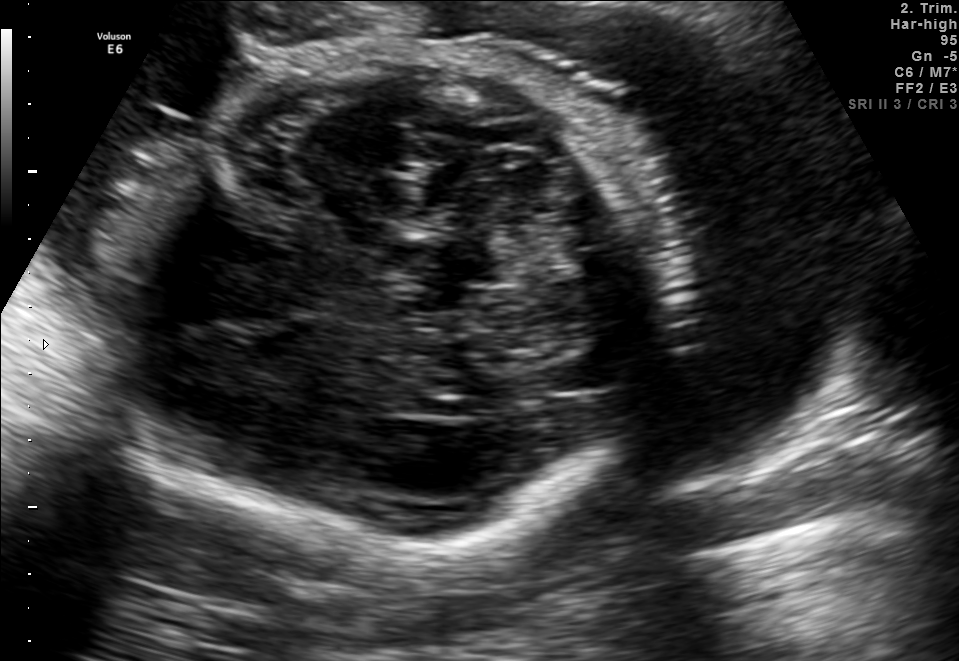
Fetal brain, trans-cerebellum plane. Give [x1,y1,x2,y2] bounding boxes for each visible structure among: fetal head, CSP, LV.

Head: [116,41,669,560]